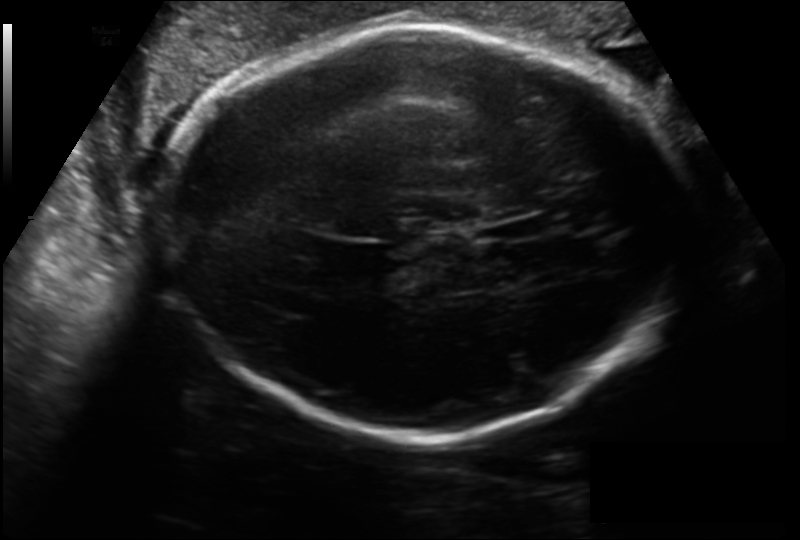
In this fetal head ultrasound, give the bounding box of the fetal head. Image width: 158.9 mm.

[168,26,681,440]